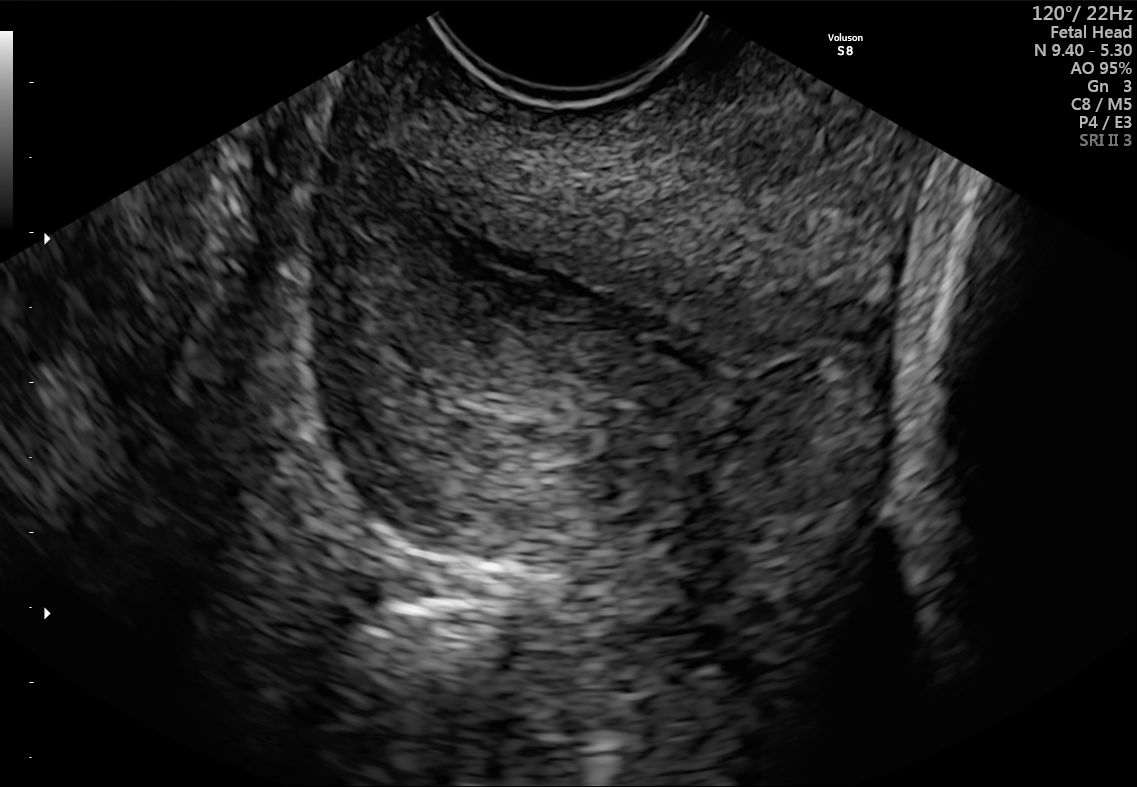
Classify this ultrasound image as one of these — fetal abdomen, fetal brain, fetal femur, fetal thorax, maternal cervix, or other. If it's fetal brain and one of the three standard brain planes (trans-thalamic, trans-cerebellum, trans-ventricular), name which.

Maternal cervix